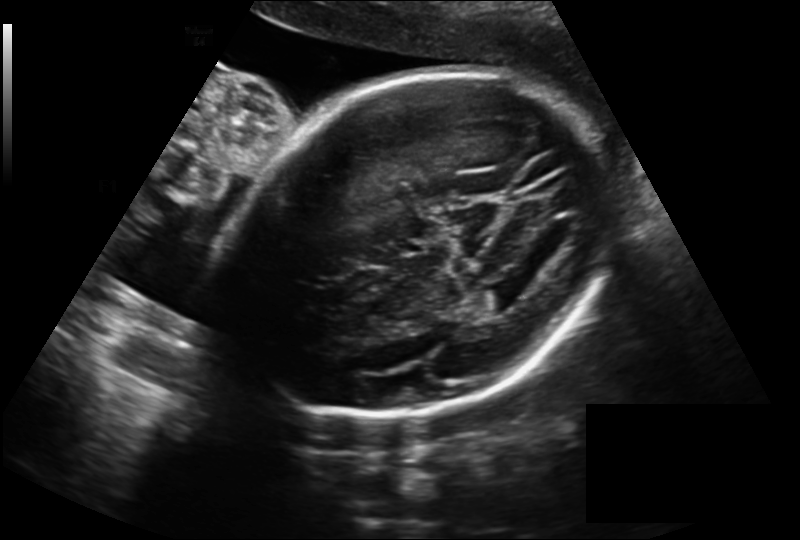
In this fetal head ultrasound, give the bounding box of the fetal head. Image width: 179.9 mm.

[227,74,613,419]